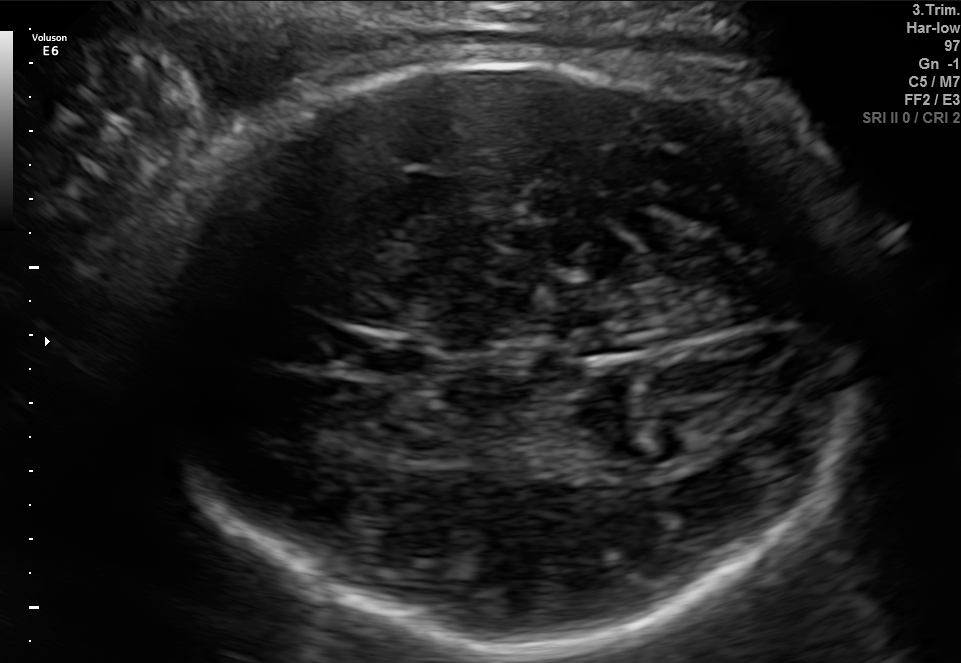
In this fetal brain, trans-thalamic plane, give bounding boxes for the head outline, cavum septum pellucidum (CSP), and lateral ventricle (LV), where visible.

Head: [153,61,856,652]
CSP: [334,329,431,385]